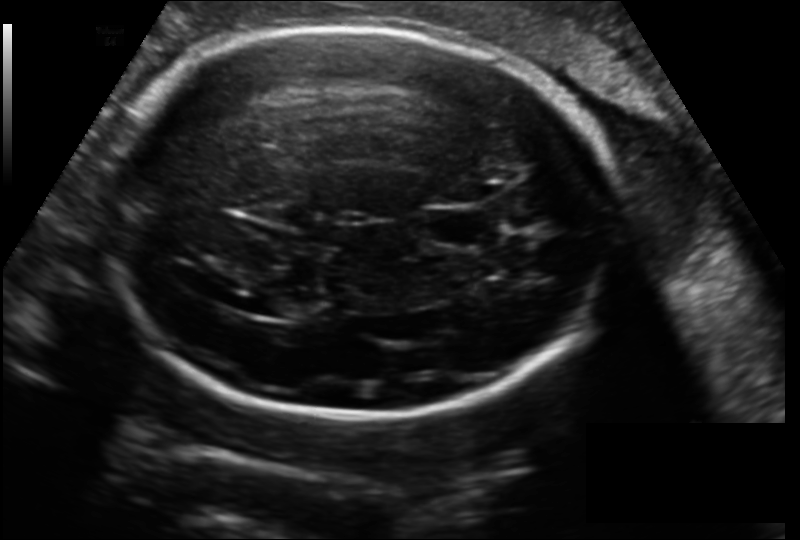
Fetal head ultrasound. Image width: 142.1 mm. Locate the cavum septum pellucidum.

CSP: [424,207,486,247]